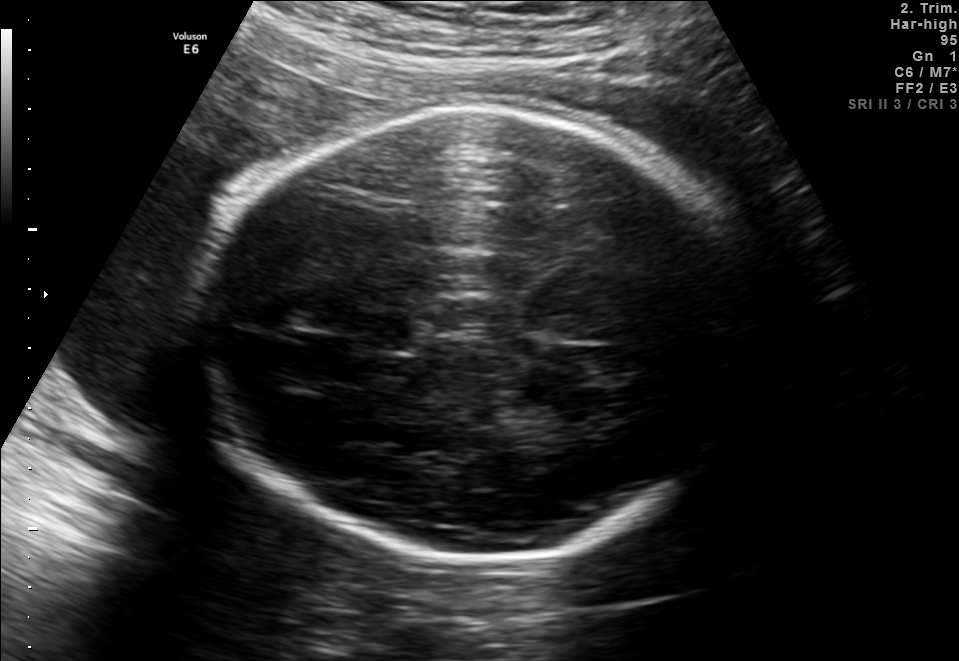
Fetal brain, trans-thalamic plane. Locate the fetal head.

Head: [201,110,756,567]